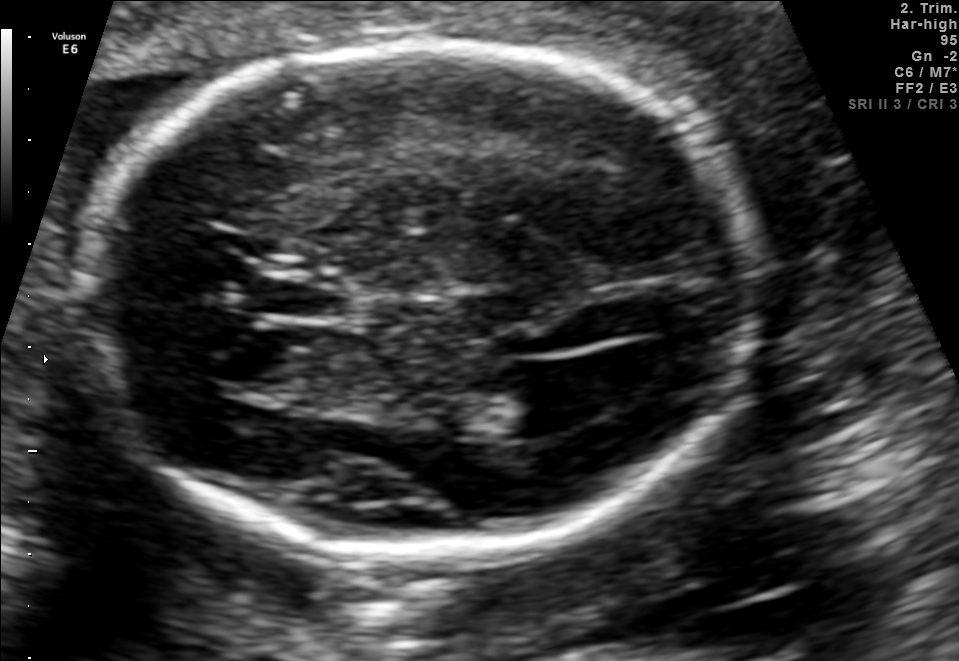
Fetal brain, trans-ventricular plane. Locate the fetal head.

Head: [67,32,772,571]